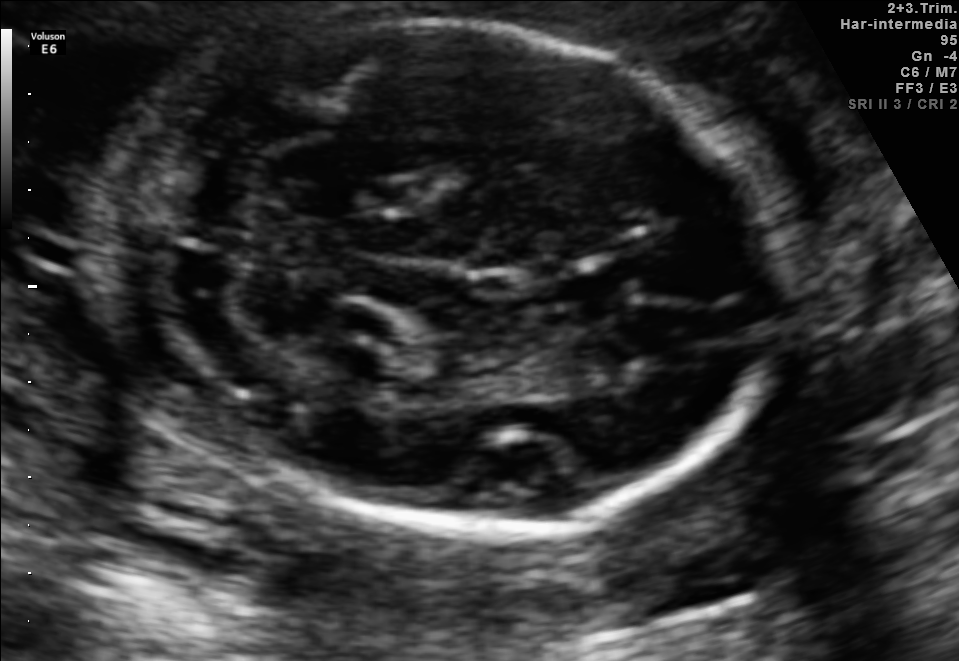
Fetal brain, trans-cerebellum plane. Locate the fetal head.

Head: [89,19,788,534]